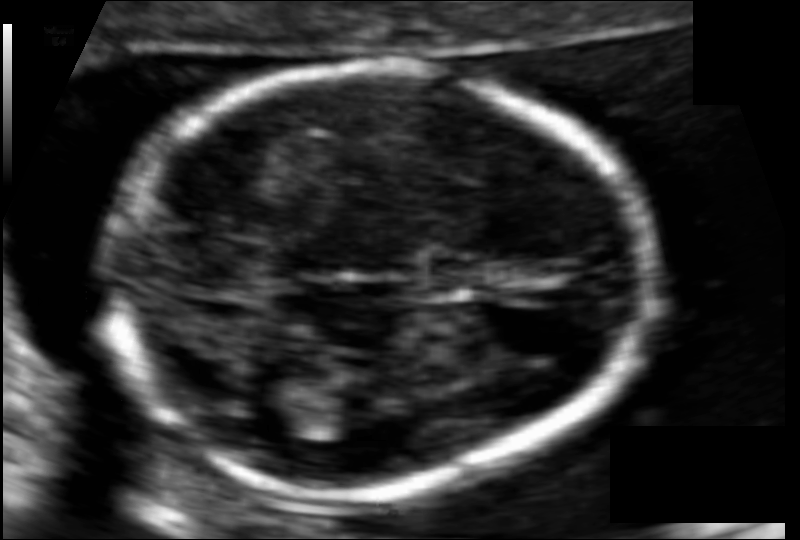
What is the fetal head circumference? Image width is 67.6 mm.

137.3 mm